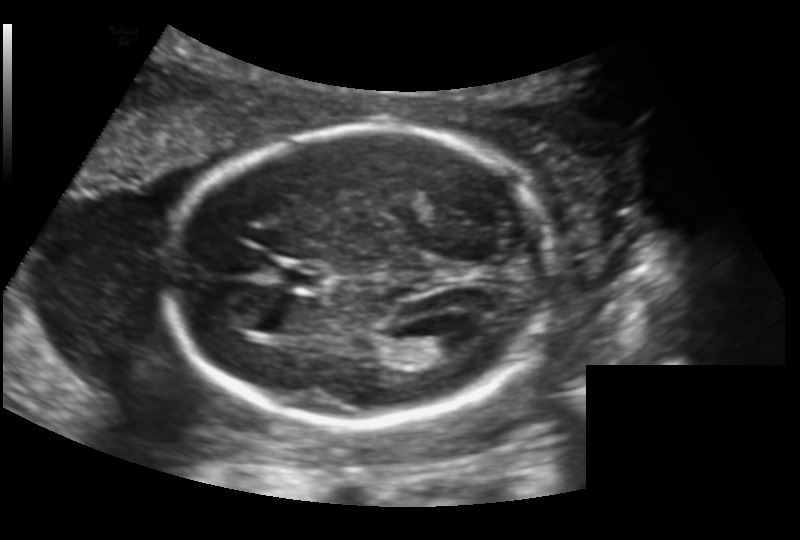
Fetal head ultrasound. Image width: 125.0 mm. Locate the fetal head.

Head: [169,127,548,428]